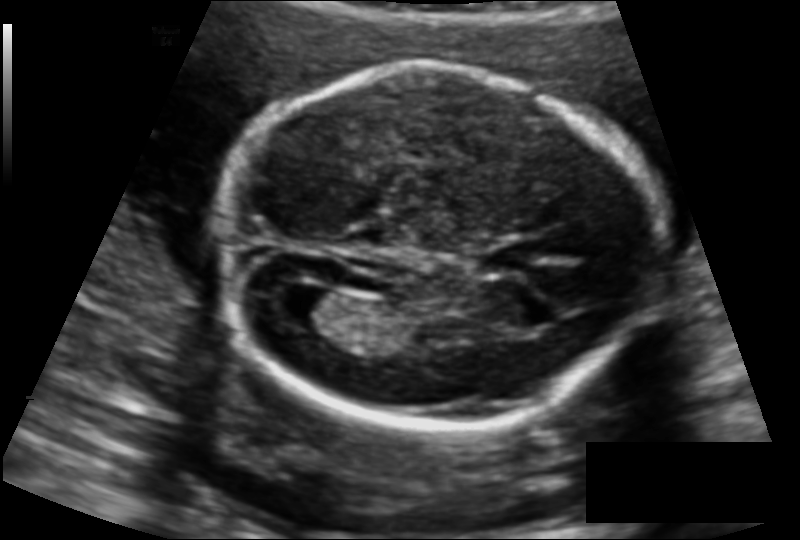
In this fetal head ultrasound, give the bounding box of the fetal head. Image width: 101.8 mm.

[220,64,650,427]